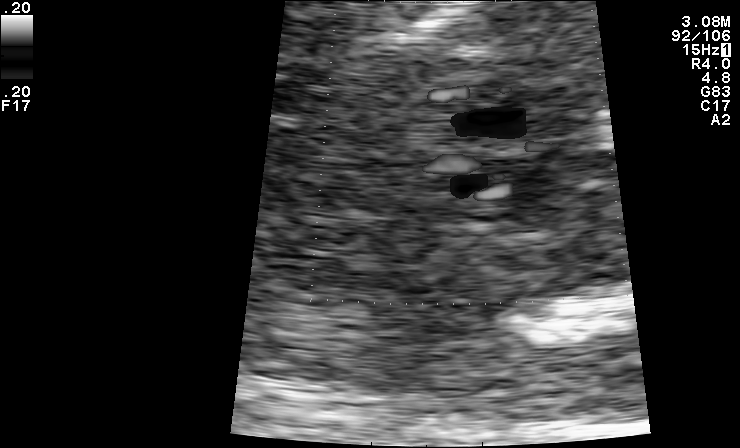
Identify the standard plane in this ultrasound image: fetal abdomen, fetal brain, fetal femur, fetal thorax, maternal cervix, or other. If it's fetal brain and one of the three standard brain planes (trans-thalamic, trans-cerebellum, trans-ventricular), name which.

Other